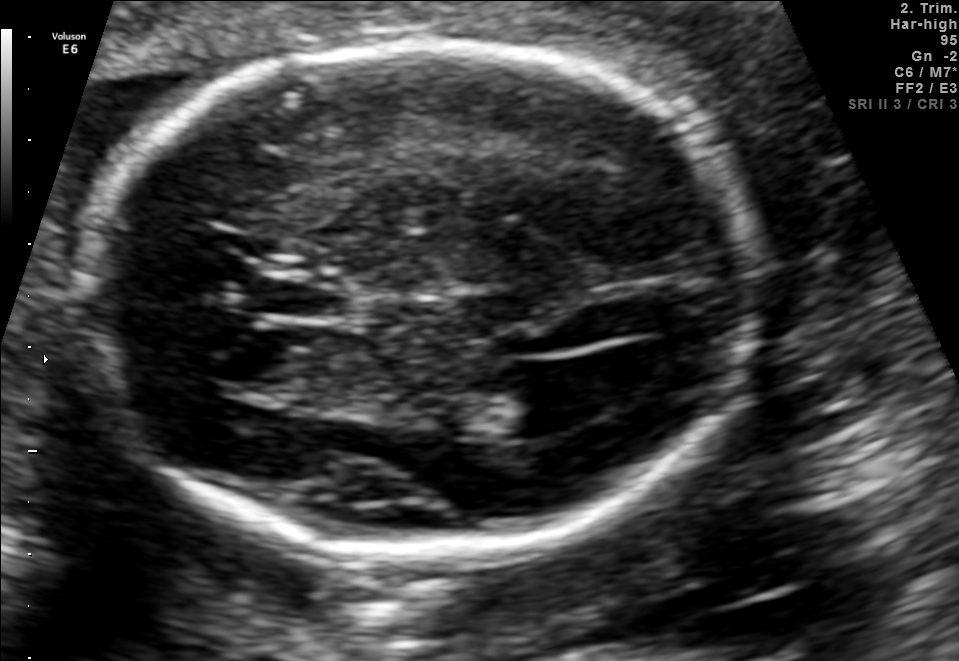
Fetal brain, trans-ventricular plane. Where is the lateral ventricle?

Lateral ventricle bounding box: [497,351,618,441]